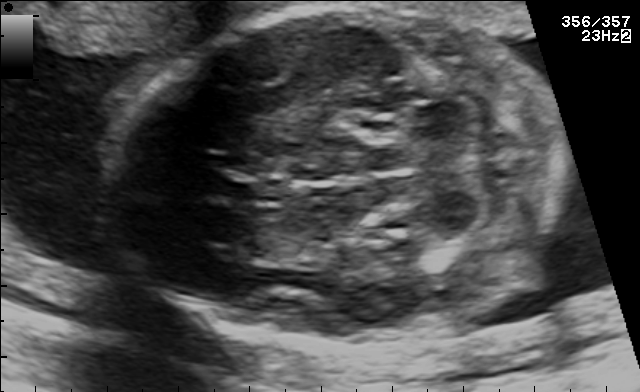
Fetal brain, trans-cerebellum plane. Where is the cavum septum pellucidum?

CSP bounding box: [227,176,282,206]